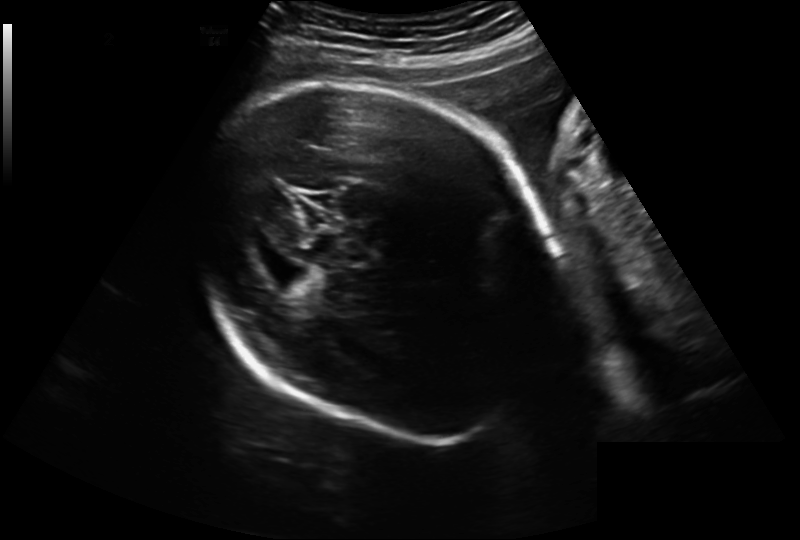
Fetal head ultrasound. Image width: 192.7 mm. Locate the fetal head and, if visible, the cavum septum pellucidum (CSP) and lateral ventricle (LV). Give bounding boxes as [x1,y1,x2,y2].

Head: [196,78,559,445]